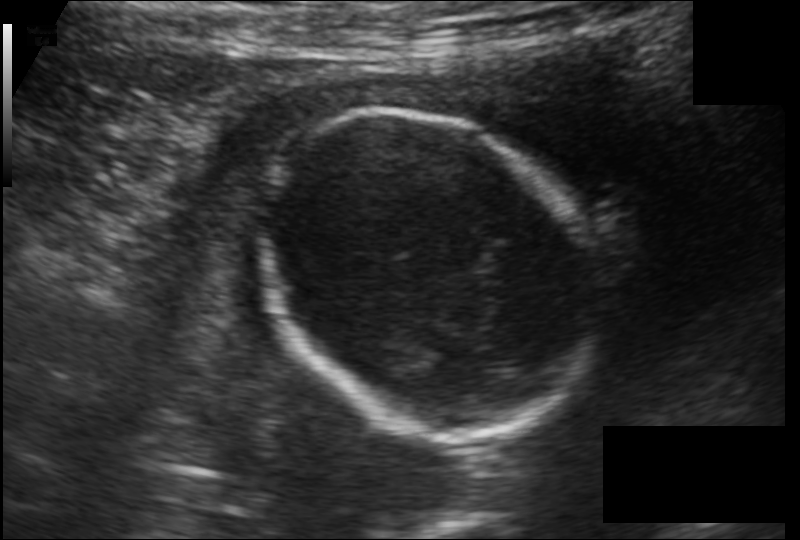
Fetal head ultrasound. Image width: 116.2 mm. Where is the fetal head?

Head bounding box: [254,113,601,431]